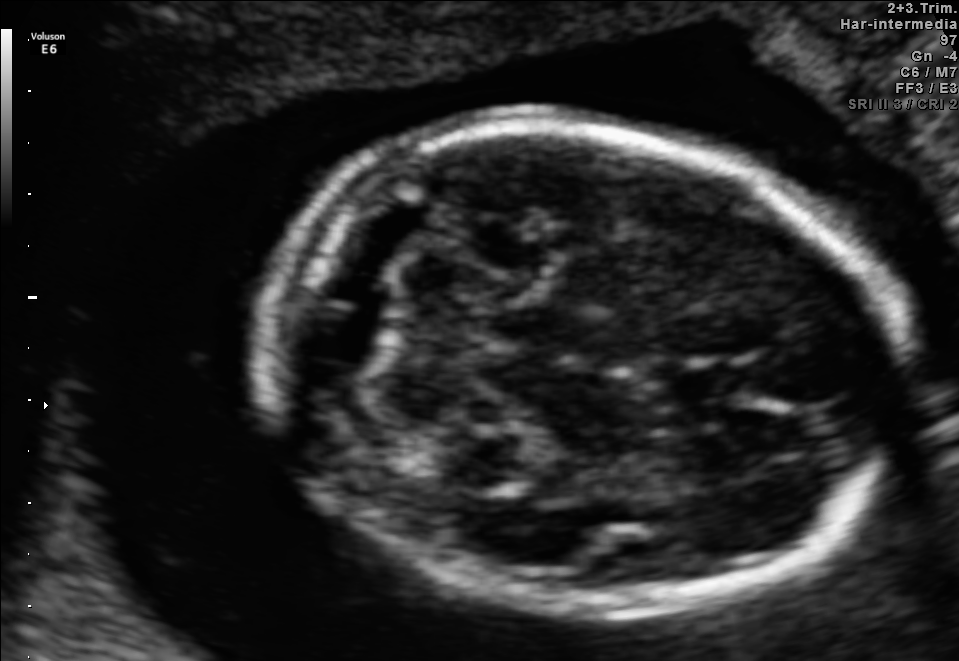
Fetal brain, trans-cerebellum plane. Where is the fetal head?

Head bounding box: [260,127,909,614]